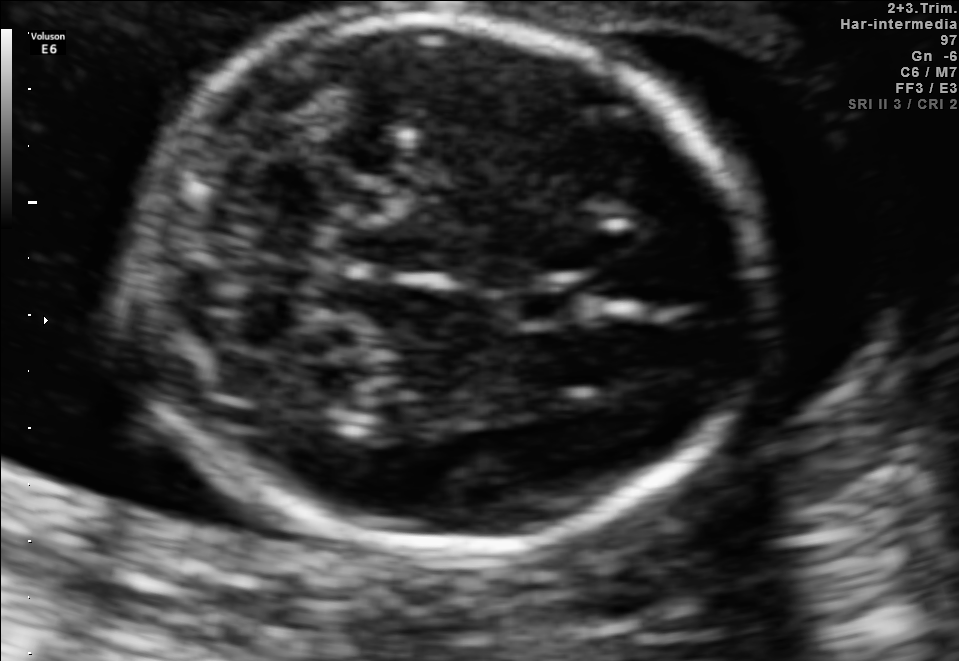
Fetal brain, trans-cerebellum plane. Where is the fetal head?

Head bounding box: [138,13,757,552]